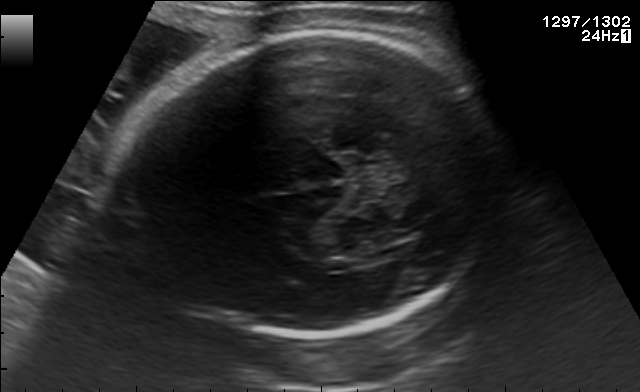
Fetal brain, trans-thalamic plane. Give [x1,y1,x2,y2] bounding boxes for each visible structure among: fetal head, CSP, LV.

Head: [113,31,501,340]